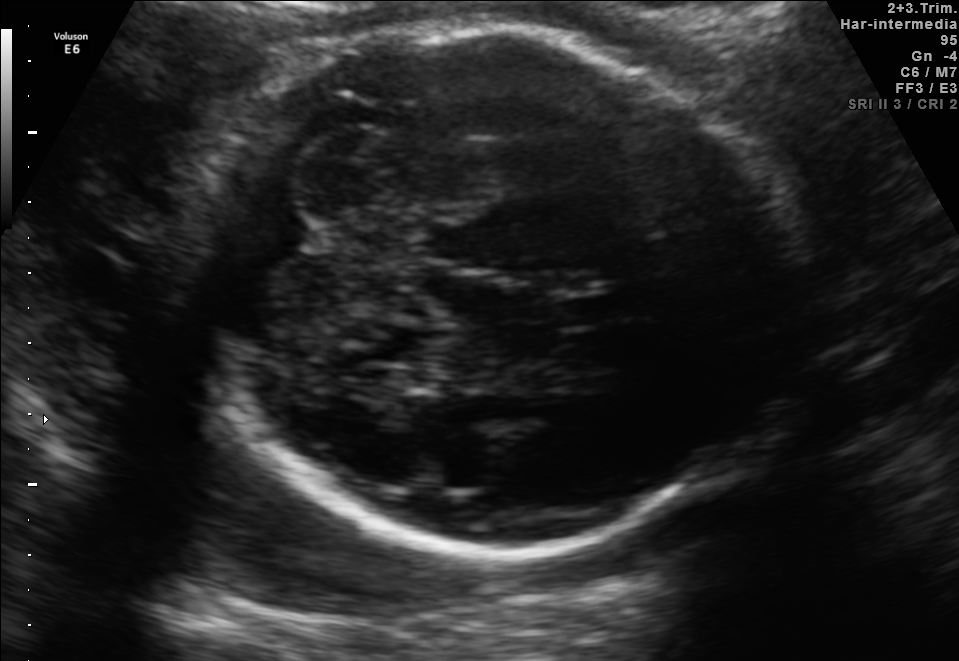
Fetal brain, trans-cerebellum plane. Give [x1,y1,x2,y2] bounding boxes for each visible structure among: fetal head, CSP, LV.

Head: [182,24,789,547]